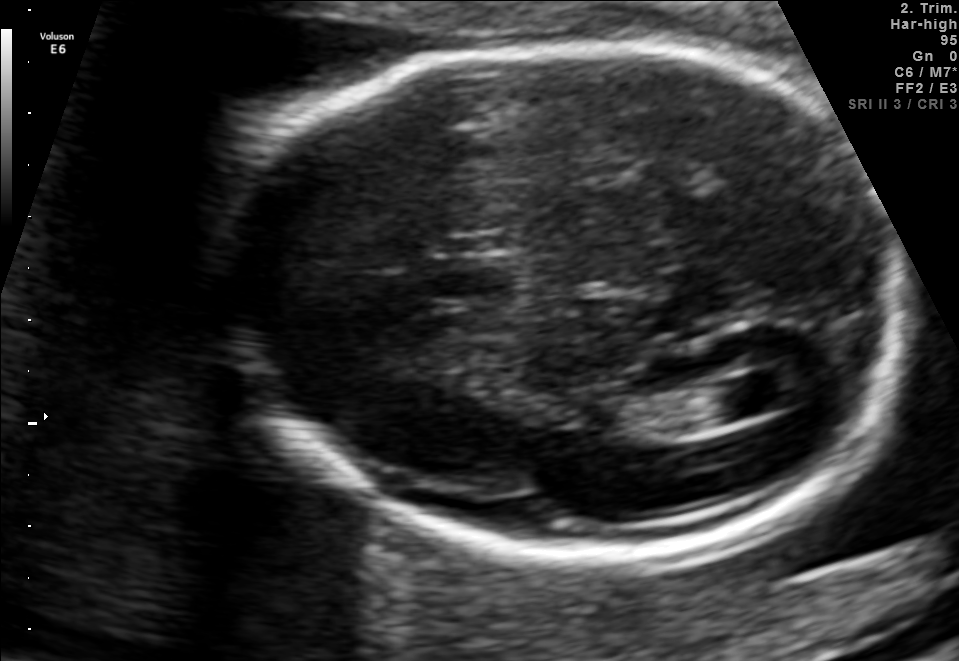
Fetal brain, trans-ventricular plane. Where is the fetal head?

Head bounding box: [210,40,907,561]